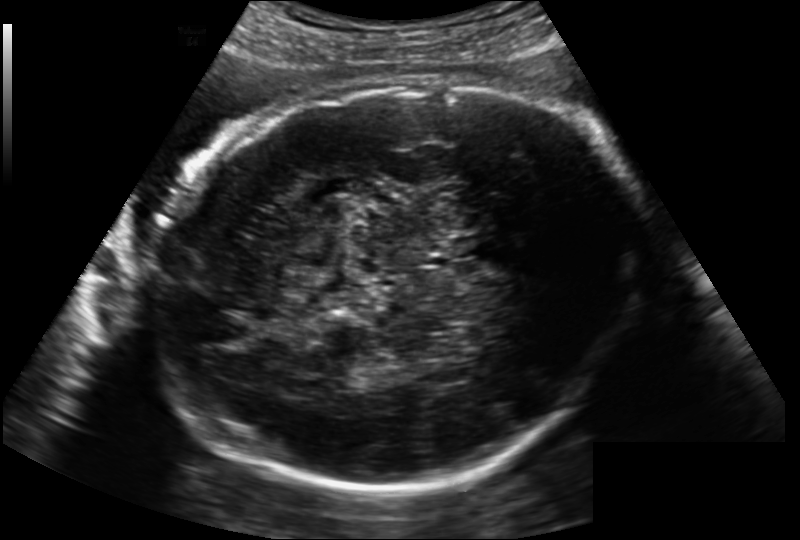
Estimate the fetal head circumference from this 2D ultrasound. Image width: 161.8 mm.

Head circumference: 294.7 mm.